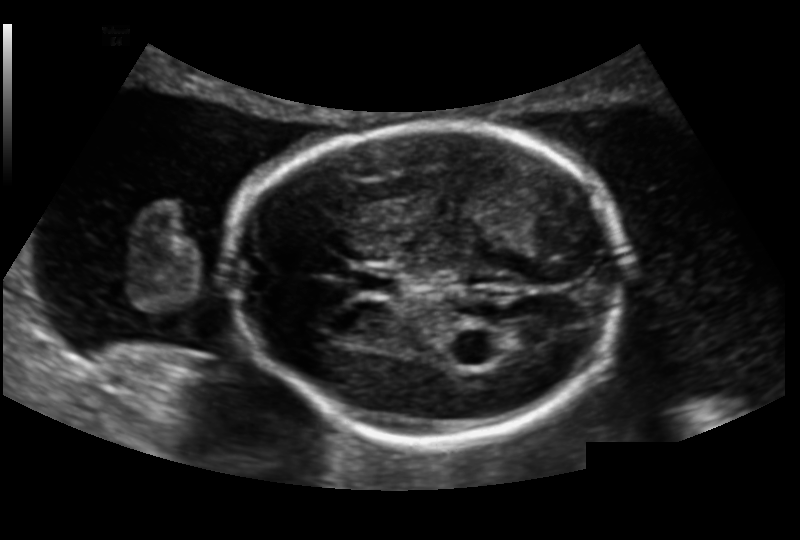
What is the fetal head circumference? Image width is 121.1 mm.

172.0 mm